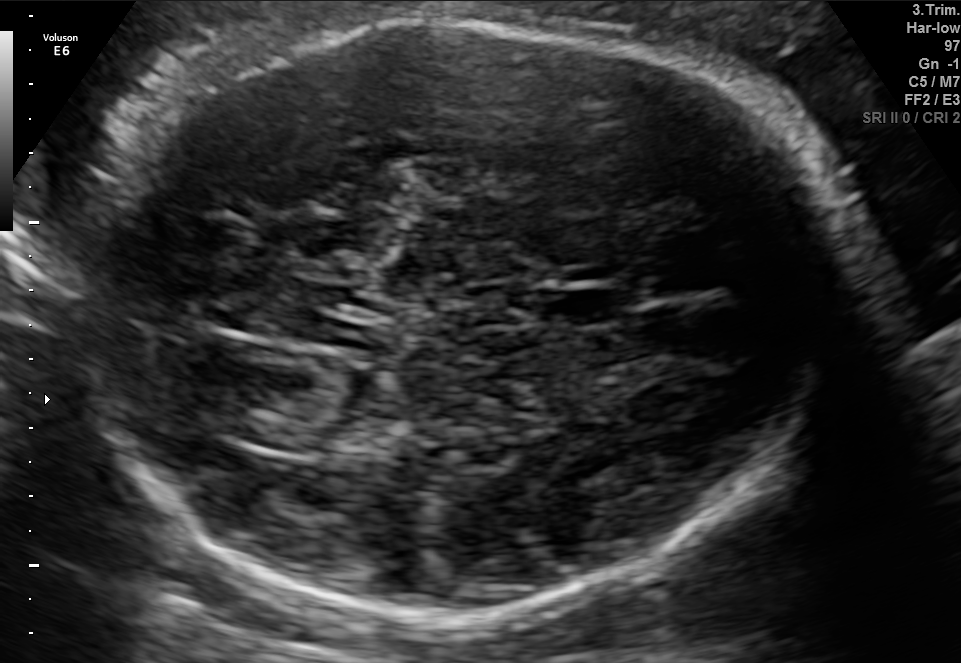
In this fetal brain, trans-thalamic plane, give the bounding box of the cavum septum pellucidum.

[537,287,624,326]